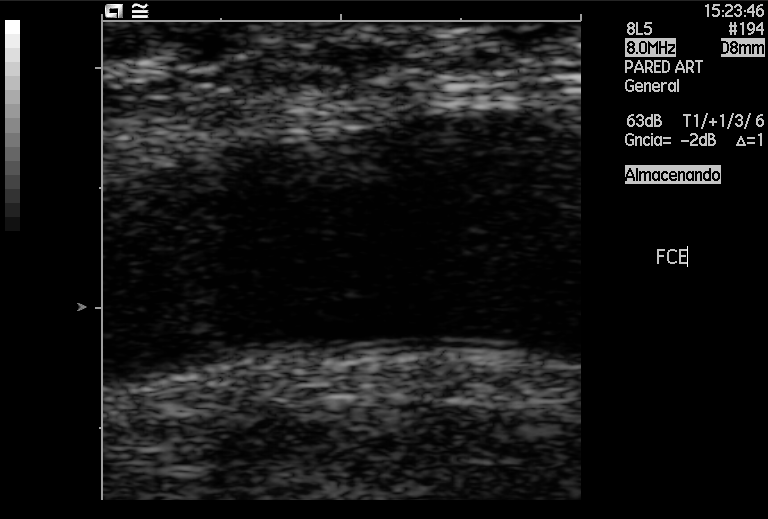
Which standard ultrasound plane is shown: fetal abdomen, fetal brain, fetal femur, fetal thorax, maternal cervix, or other? If it's fetal brain and one of the three standard brain planes (trans-thalamic, trans-cerebellum, trans-ventricular), name which.

Other